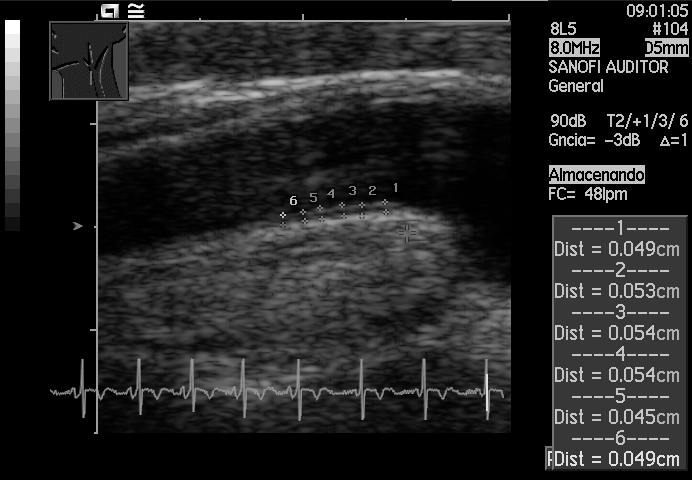
Classify this ultrasound image as one of these — fetal abdomen, fetal brain, fetal femur, fetal thorax, maternal cervix, or other. If it's fetal brain and one of the three standard brain planes (trans-thalamic, trans-cerebellum, trans-ventricular), name which.

Other